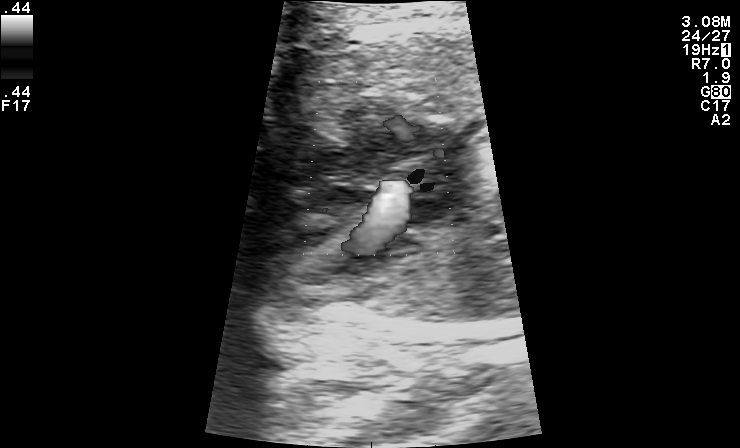
This is a 2D ultrasound frame. Does it show fetal abdomen, fetal brain, fetal femur, fetal thorax, maternal cervix, or other? If it's fetal brain and one of the three standard brain planes (trans-thalamic, trans-cerebellum, trans-ventricular), name which.

Other